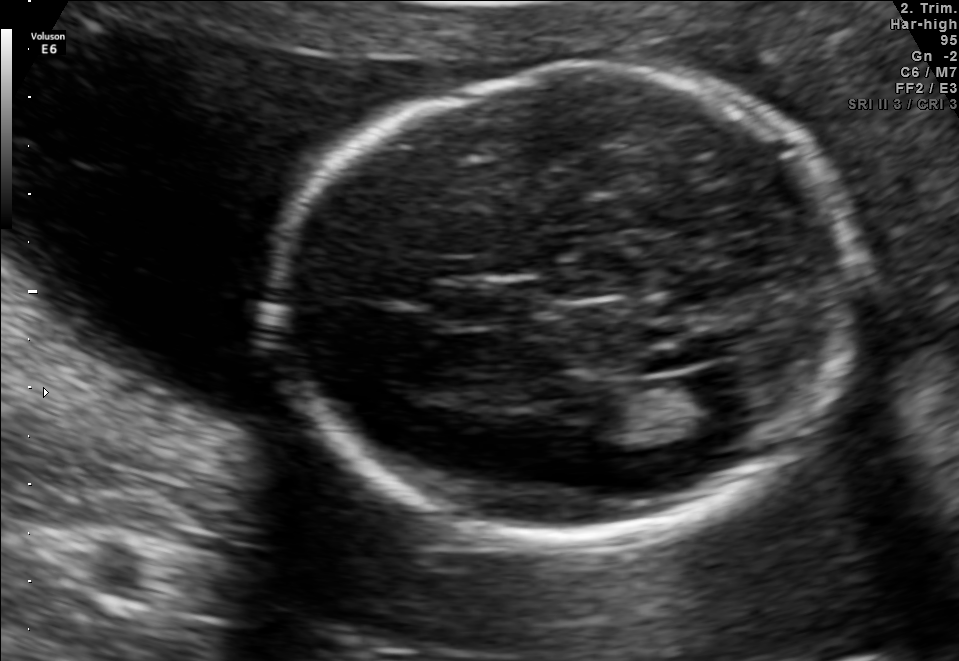
Fetal brain, trans-ventricular plane. Give [x1,y1,x2,y2] bounding boxes for each visible structure among: fetal head, CSP, LV.

Head: [263,54,870,551]
CSP: [437,285,534,323]
Lateral ventricle: [672,361,764,432]